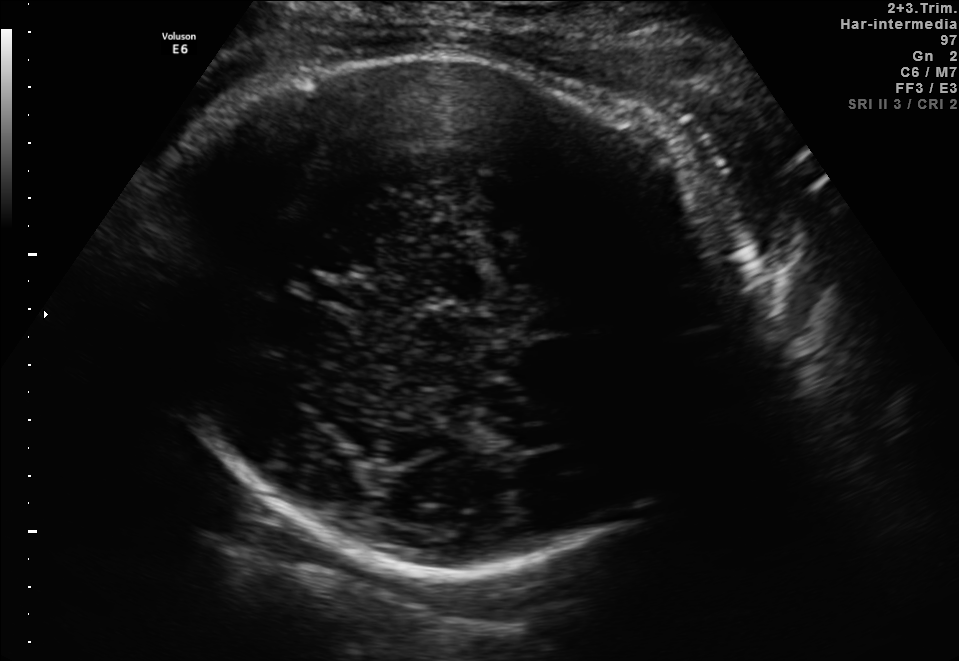
In this fetal brain, trans-thalamic plane, give the bounding box of the fetal head.

[145,59,734,570]